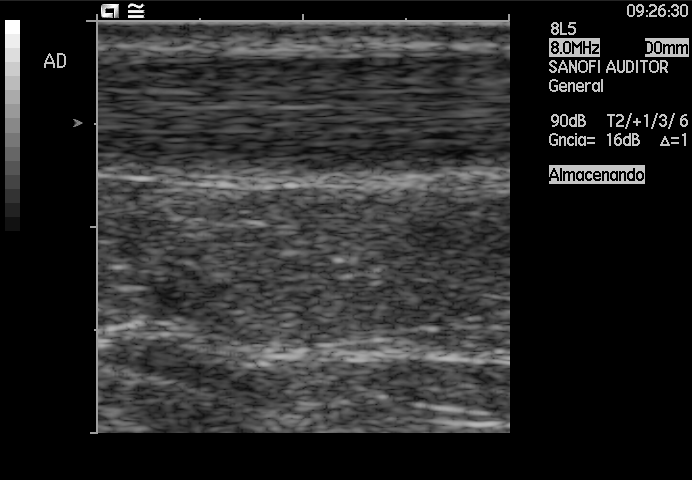
Which standard ultrasound plane is shown: fetal abdomen, fetal brain, fetal femur, fetal thorax, maternal cervix, or other? If it's fetal brain and one of the three standard brain planes (trans-thalamic, trans-cerebellum, trans-ventricular), name which.

Other